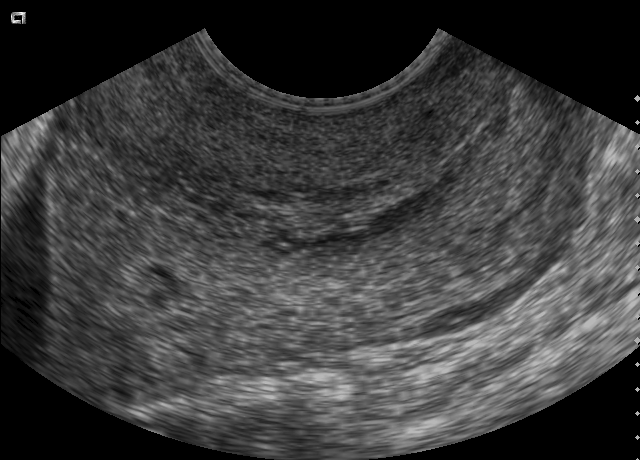
Which standard ultrasound plane is shown: fetal abdomen, fetal brain, fetal femur, fetal thorax, maternal cervix, or other? If it's fetal brain and one of the three standard brain planes (trans-thalamic, trans-cerebellum, trans-ventricular), name which.

Maternal cervix